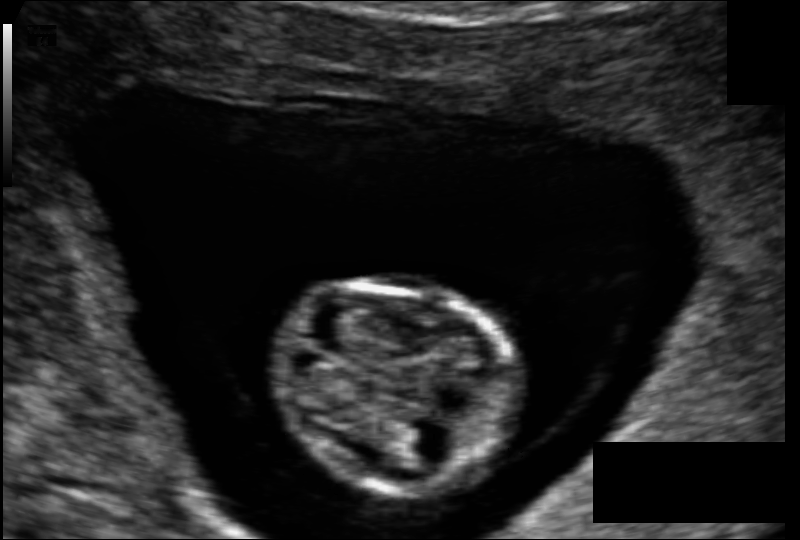
Measure the fetal head circumference shown in this ultrasound image. Image width: 71.4 mm.

Head circumference: 65.8 mm.